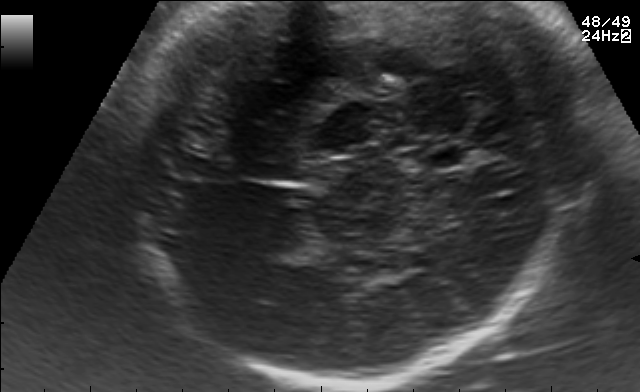
Fetal brain, trans-thalamic plane. Locate the cavum septum pellucidum.

CSP: [414,143,461,171]